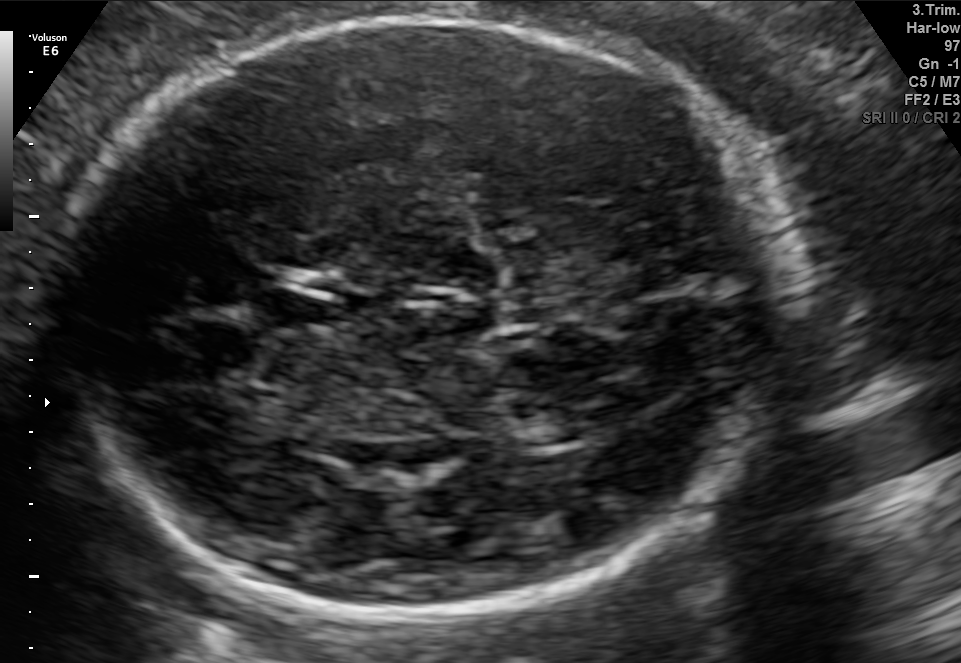
This is a 2D ultrasound frame. Does it show fetal abdomen, fetal brain, fetal femur, fetal thorax, maternal cervix, or other? If it's fetal brain and one of the three standard brain planes (trans-thalamic, trans-cerebellum, trans-ventricular), name which.

Fetal brain (trans-thalamic plane)